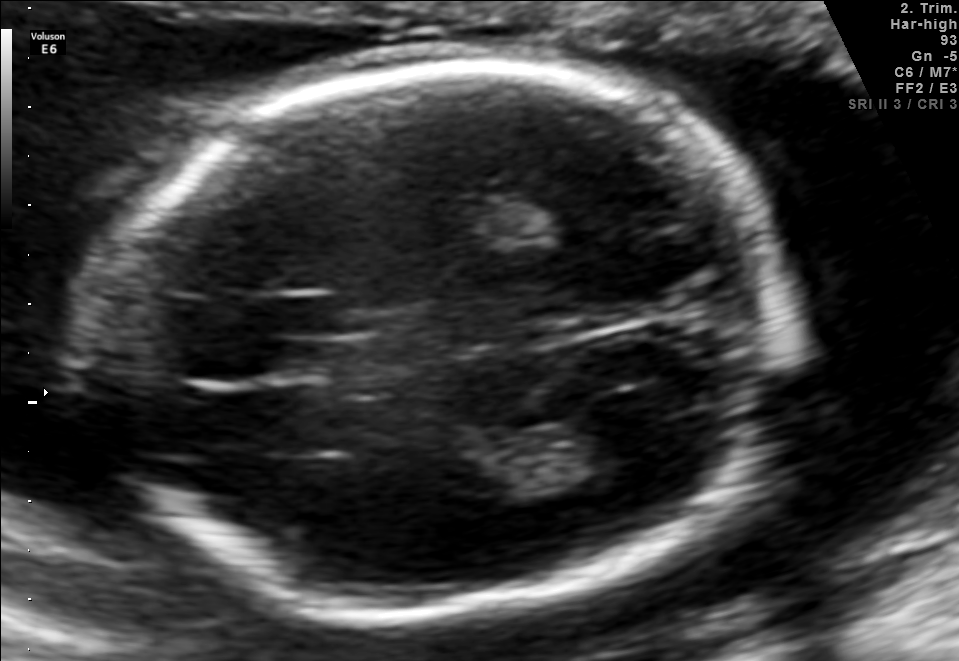
In this fetal brain, trans-thalamic plane, give the bounding box of the cavum septum pellucidum.

[191,338,277,378]